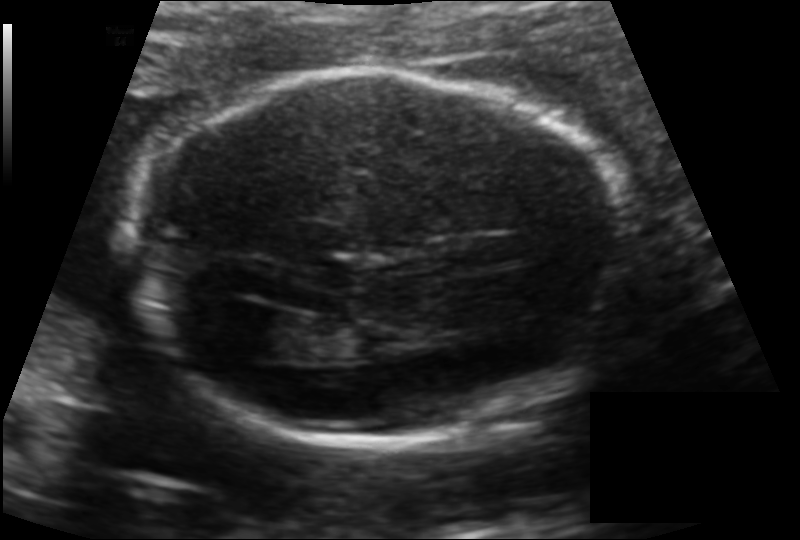
In this fetal head ultrasound, give bounding boxes for the head outline, cavum septum pellucidum (CSP), and lateral ventricle (LV), where visible. Image width: 107.1 mm.

Head: [138,69,631,441]
Lateral ventricle: [223,308,299,358]